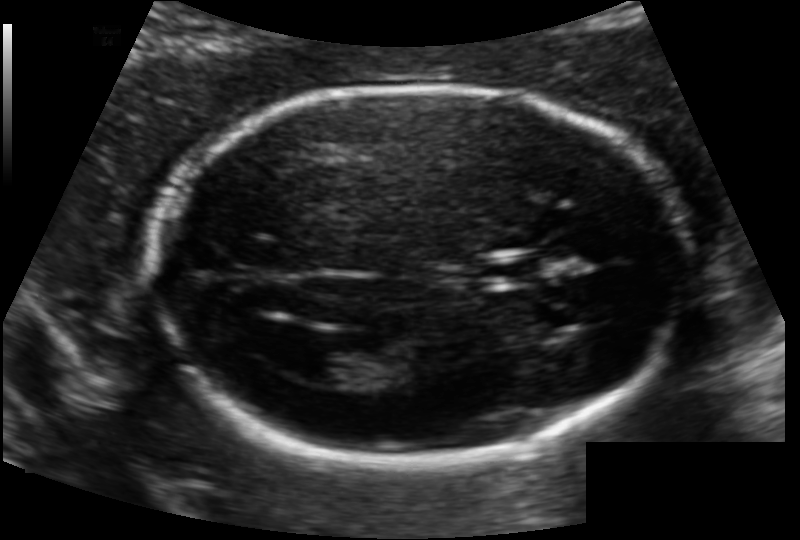
Measure the fetal head circumference shown in this ultrasound image. Image width: 94.1 mm.

Head circumference: 173.7 mm.